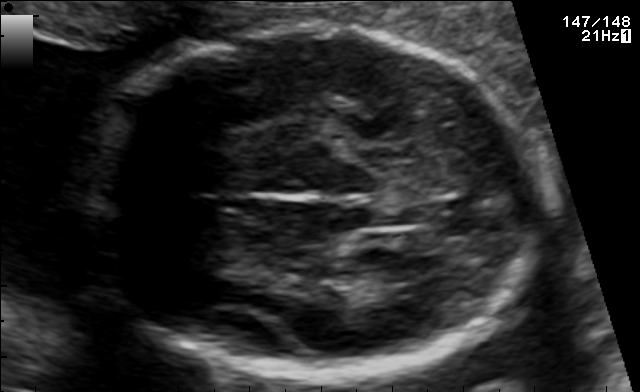
Fetal brain, trans-thalamic plane. Locate the fetal head.

Head: [77,24,541,379]